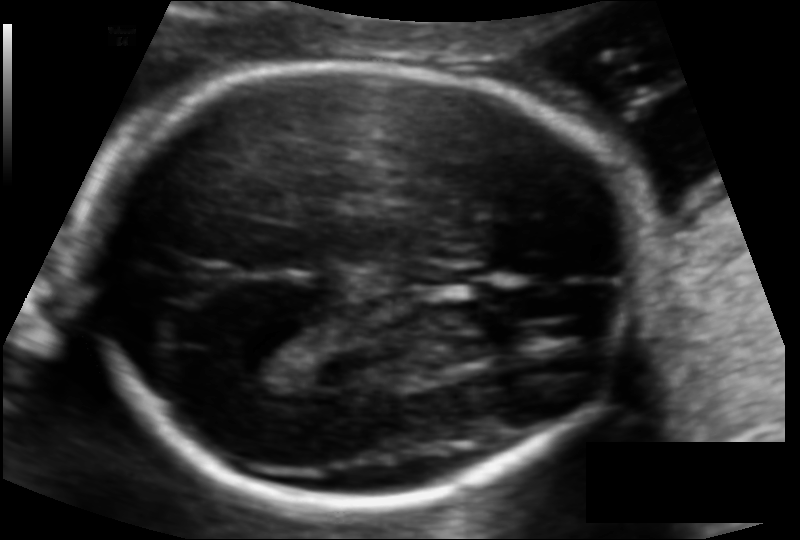
Estimate the fetal head circumference from this 2D ultrasound.

Head circumference: 176.2 mm (image width 86.6 mm).